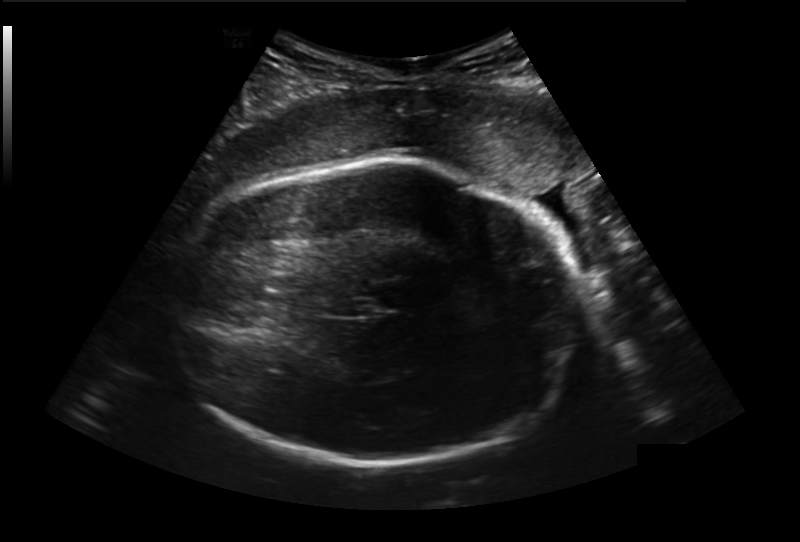
Estimate the fetal head circumference from this 2D ultrasound. Image width: 188.7 mm.

Head circumference: 273.4 mm.